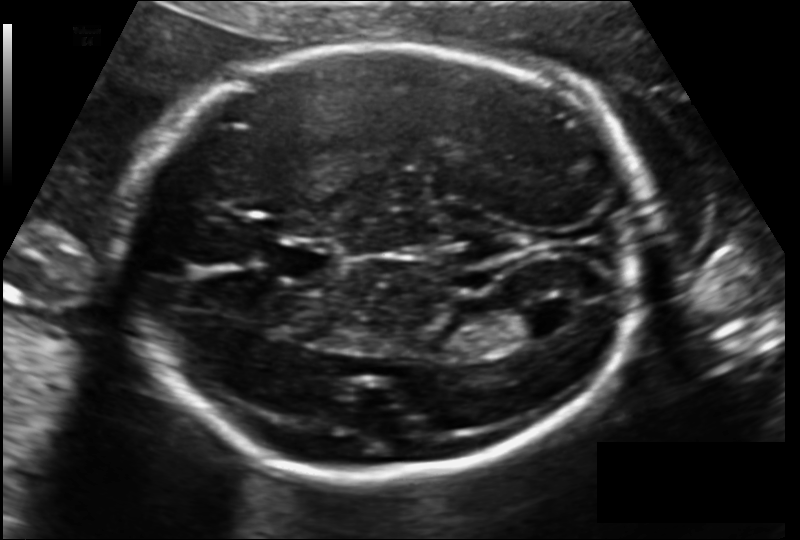
Fetal head ultrasound. Image width: 118.5 mm. Locate the fetal head.

Head: [127,45,647,474]